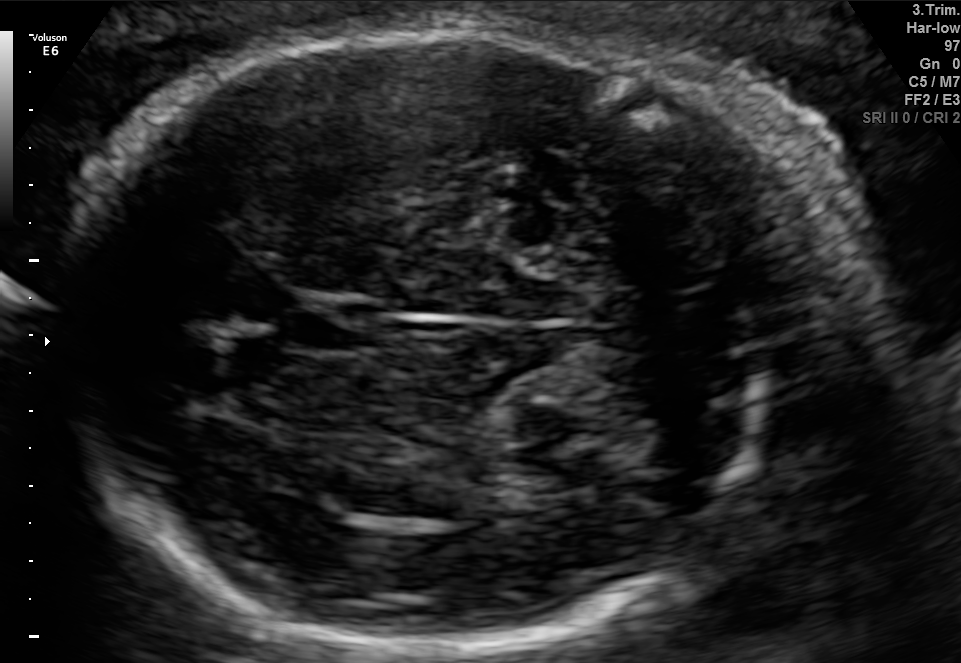
In this fetal brain, trans-cerebellum plane, give bounding boxes for the head outline, cavum septum pellucidum (CSP), and lateral ventricle (LV), where visible.

Head: [61,26,816,643]
CSP: [279,290,371,354]